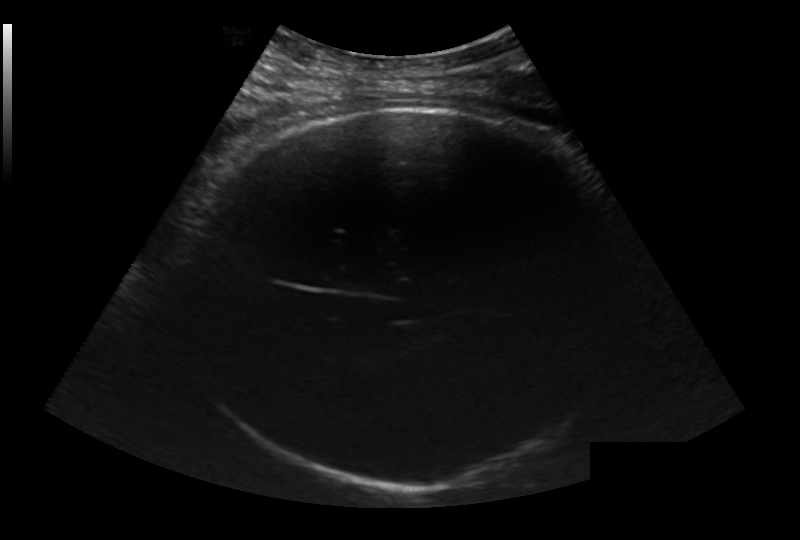
Estimate the fetal head circumference from this 2D ultrasound. Image width: 188.6 mm.

Head circumference: 321.8 mm.